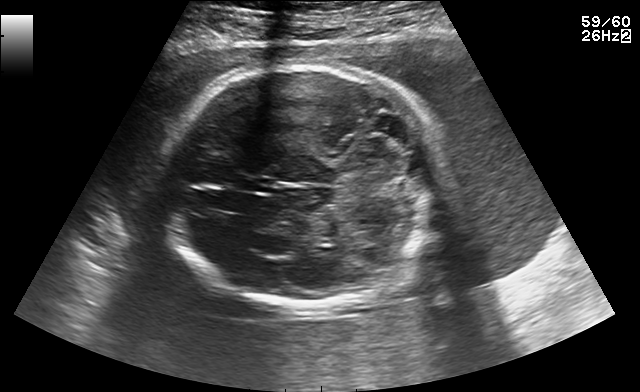
Fetal brain, trans-cerebellum plane. Locate the cavum septum pellucidum.

CSP: [237,174,273,195]